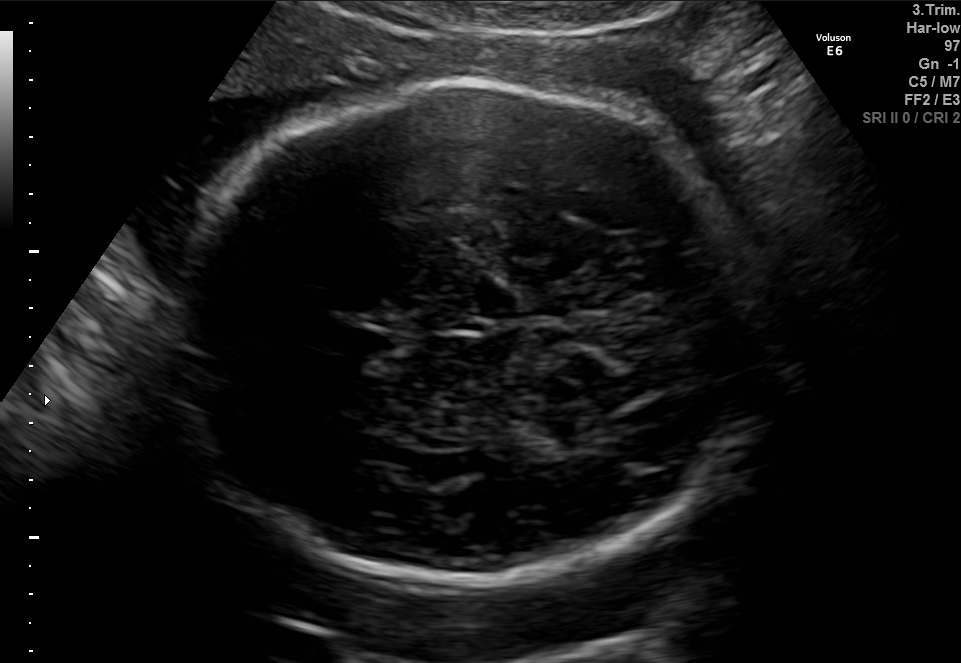
Fetal brain, trans-thalamic plane. Locate the fetal head.

Head: [174,82,775,587]